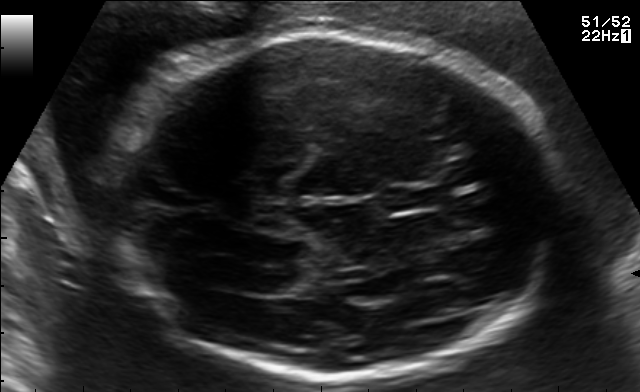
In this fetal brain, trans-ventricular plane, give the bounding box of the cavum septum pellucidum.

[384,186,437,214]